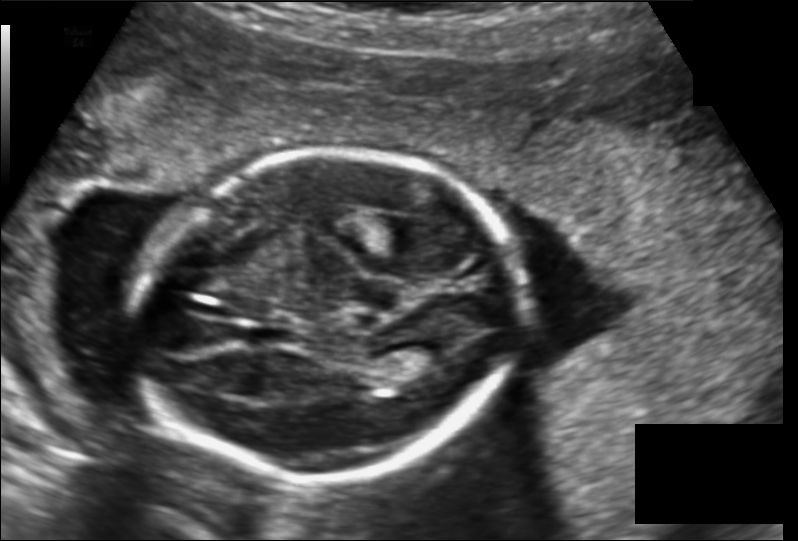
Fetal head ultrasound. Image width: 118.8 mm. Where is the cavum septum pellucidum?

CSP bounding box: [250,324,294,346]